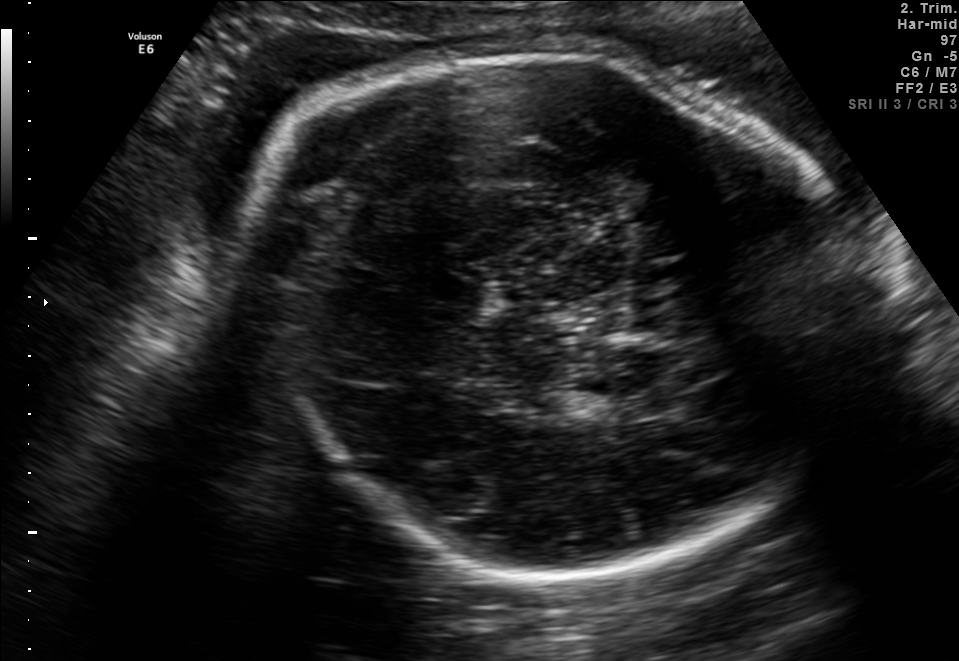
In this fetal brain, trans-thalamic plane, give the bounding box of the fetal head.

[247,45,830,576]